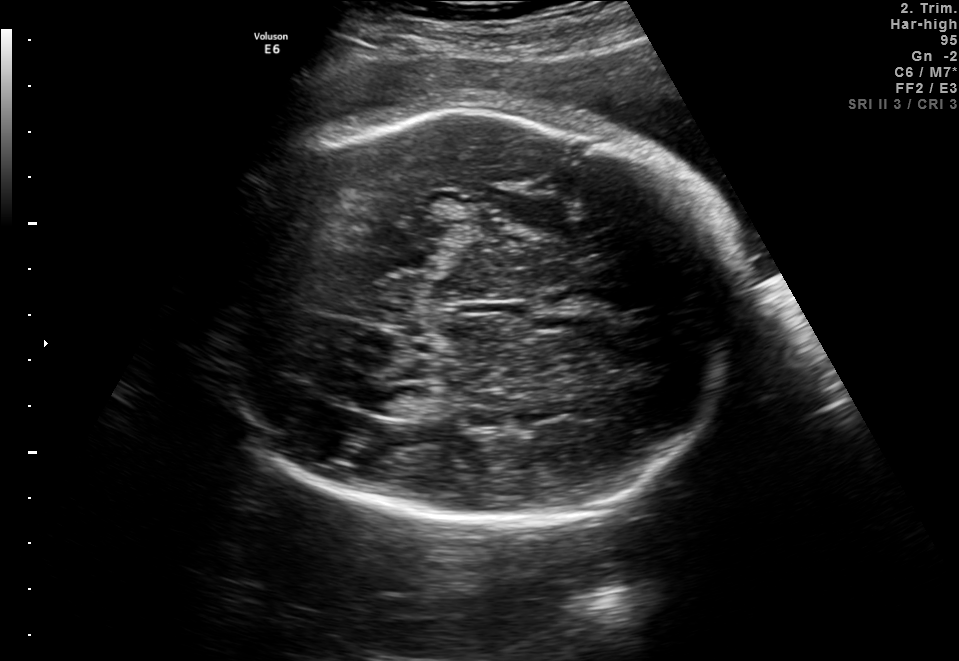
Fetal brain, trans-thalamic plane. Where is the lateral ventricle?

Lateral ventricle bounding box: [348,379,414,420]